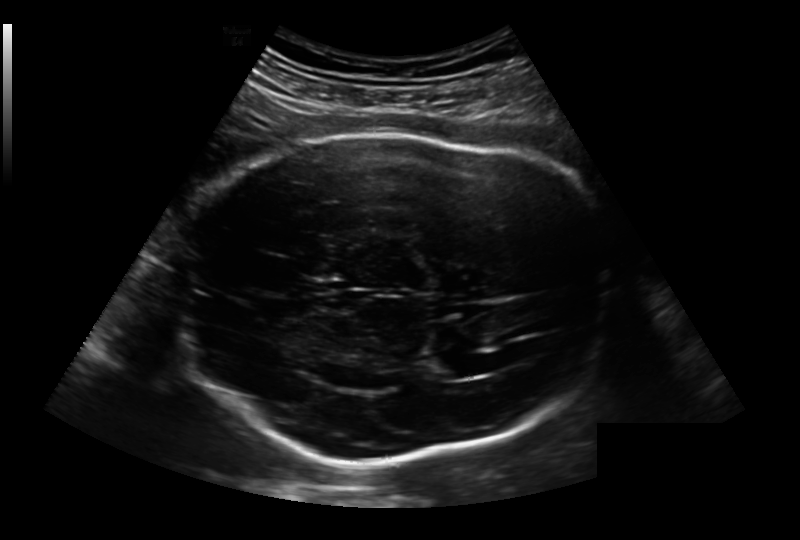
In this fetal head ultrasound, give the bounding box of the fetal head. Image width: 188.6 mm.

[170,136,611,462]